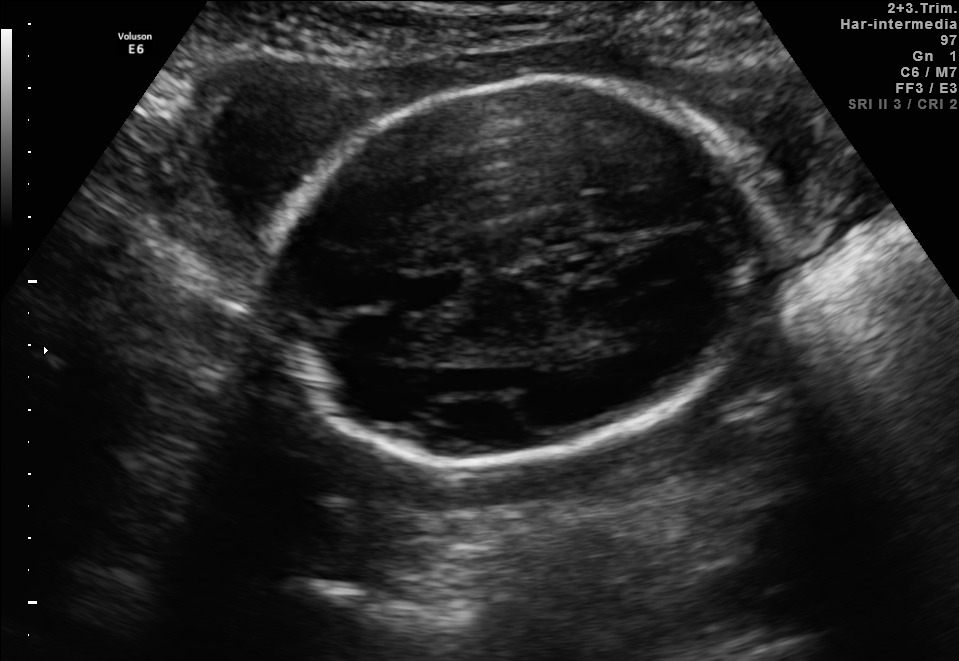
Fetal brain, trans-thalamic plane. Where is the cavum septum pellucidum?

CSP bounding box: [396,271,459,305]